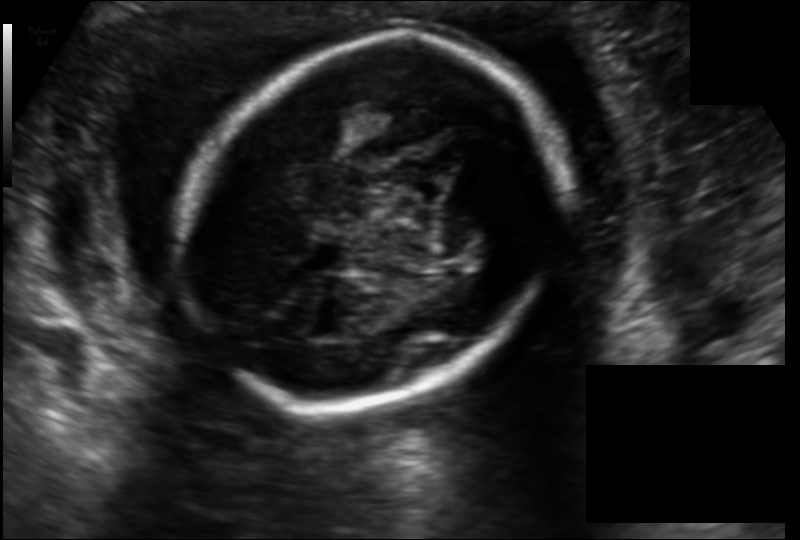
Fetal head ultrasound. Image width: 112.8 mm. Locate the fetal head and, if visible, the cavum septum pellucidum (CSP) and lateral ventricle (LV). Give bounding boxes as [x1,y1,x2,y2].

Head: [187,35,560,408]